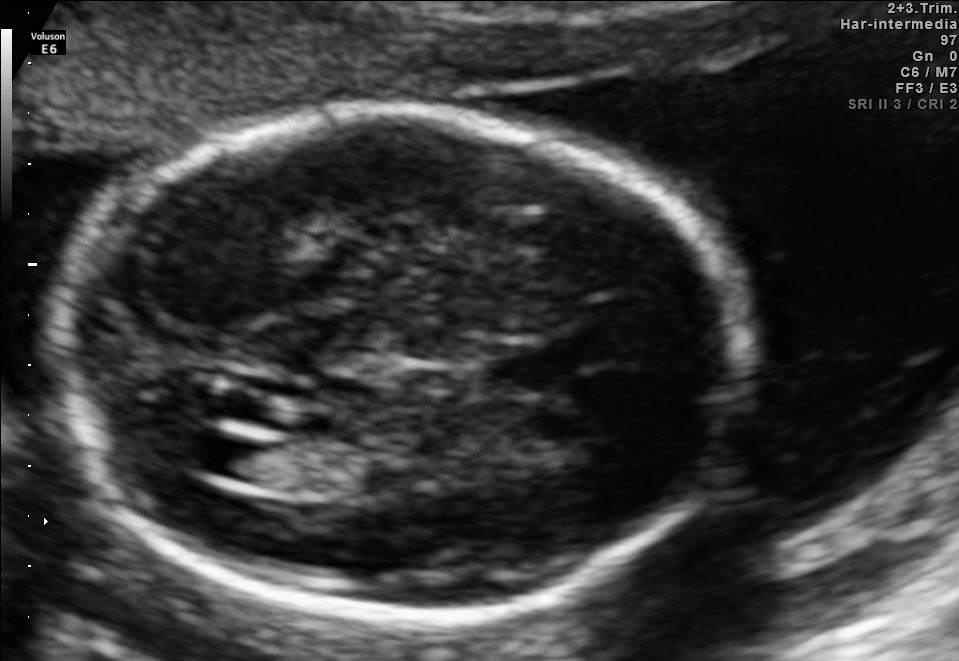
Fetal brain, trans-ventricular plane. Where is the lateral ventricle?

Lateral ventricle bounding box: [197,429,272,485]